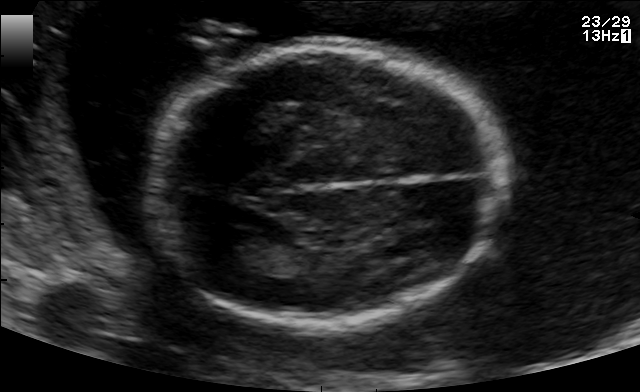
Fetal brain, trans-thalamic plane. Where is the fetal head?

Head bounding box: [149,44,509,326]